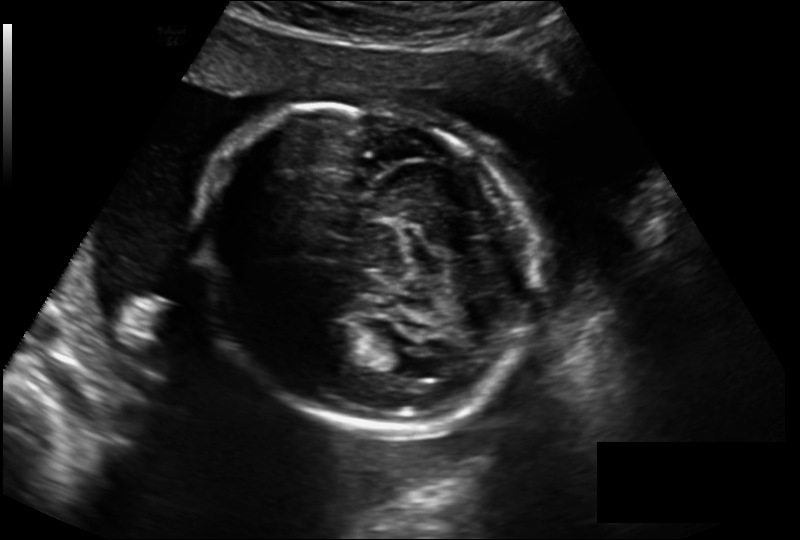
From this fetal ultrasound, estimate the head circumference (image width 168.7 mm).

Head circumference: 229.4 mm.